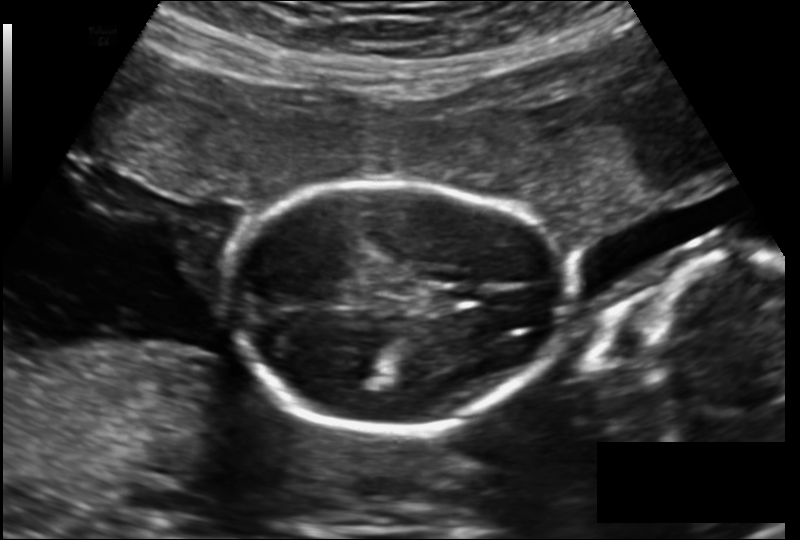
Estimate the fetal head circumference from this 2D ultrasound. Image width: 125.7 mm.

Head circumference: 152.4 mm.